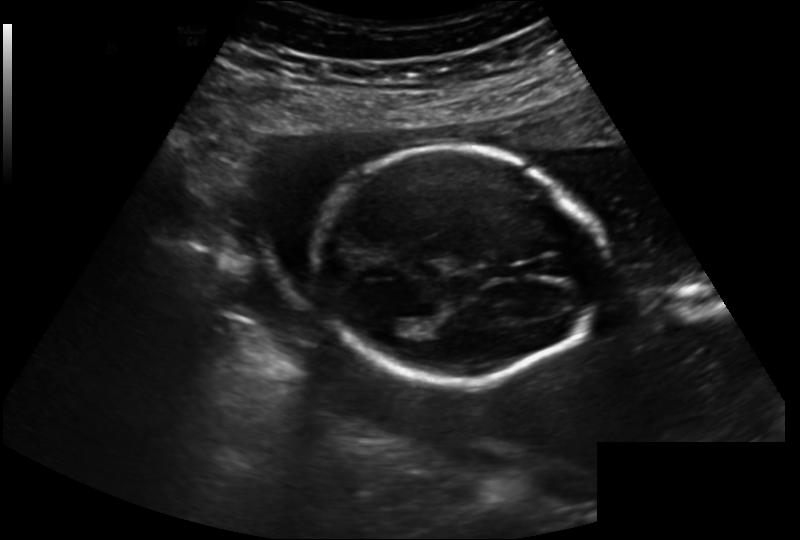
Estimate the fetal head circumference from this 2D ultrasound. Image width: 161.6 mm.

Head circumference: 174.1 mm.